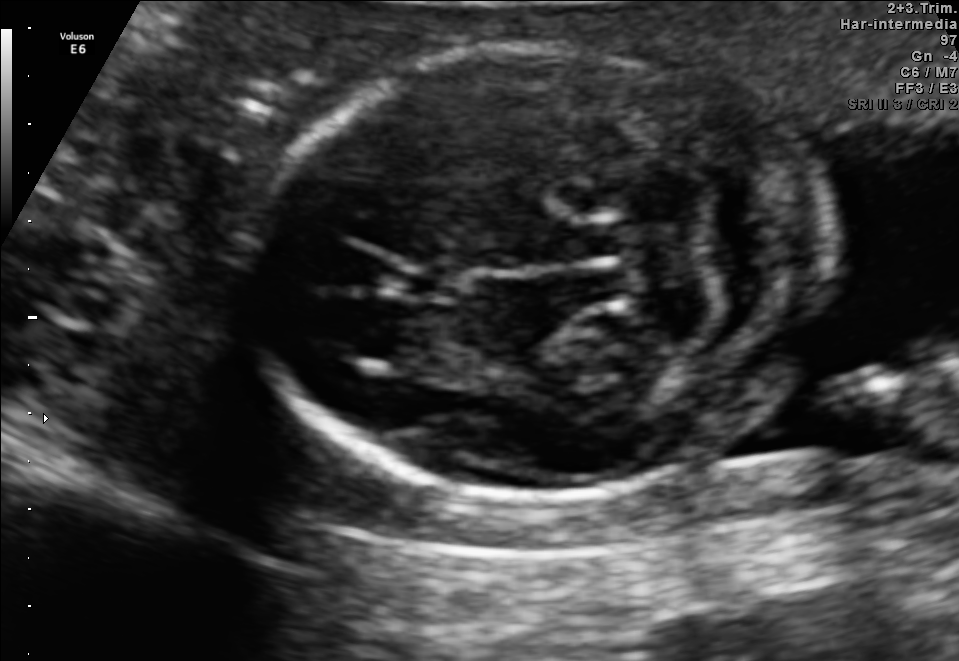
In this fetal brain, trans-cerebellum plane, give bounding boxes for the head outline, cavum septum pellucidum (CSP), and lateral ventricle (LV), where visible.

Head: [252,46,825,497]
CSP: [400,263,461,301]